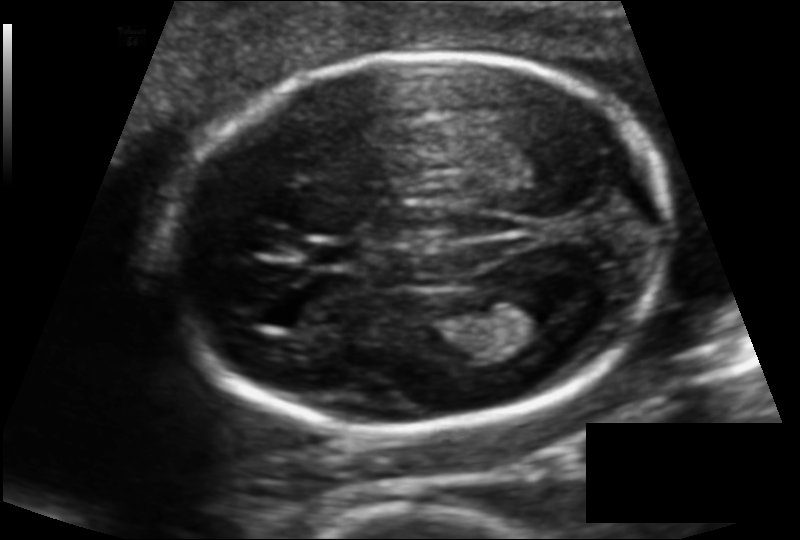
Fetal head ultrasound. Image width: 95.8 mm. Locate the cavum septum pellucidum.

CSP: [307,242,360,268]